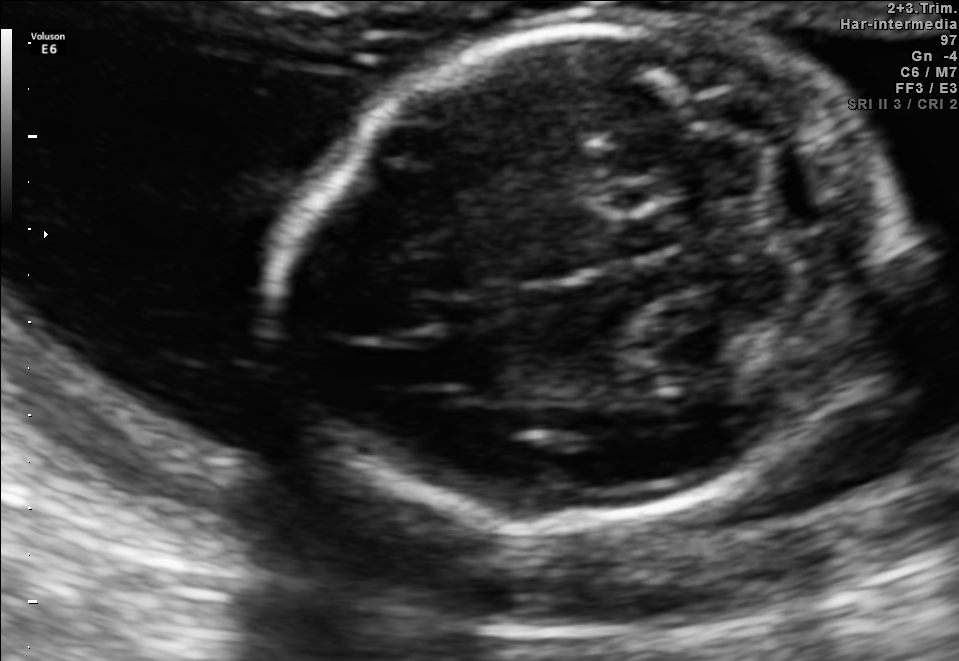
Fetal brain, trans-cerebellum plane. Give [x1,y1,x2,y2] bounding boxes for each visible structure among: fetal head, CSP, LV.

Head: [281,23,900,530]